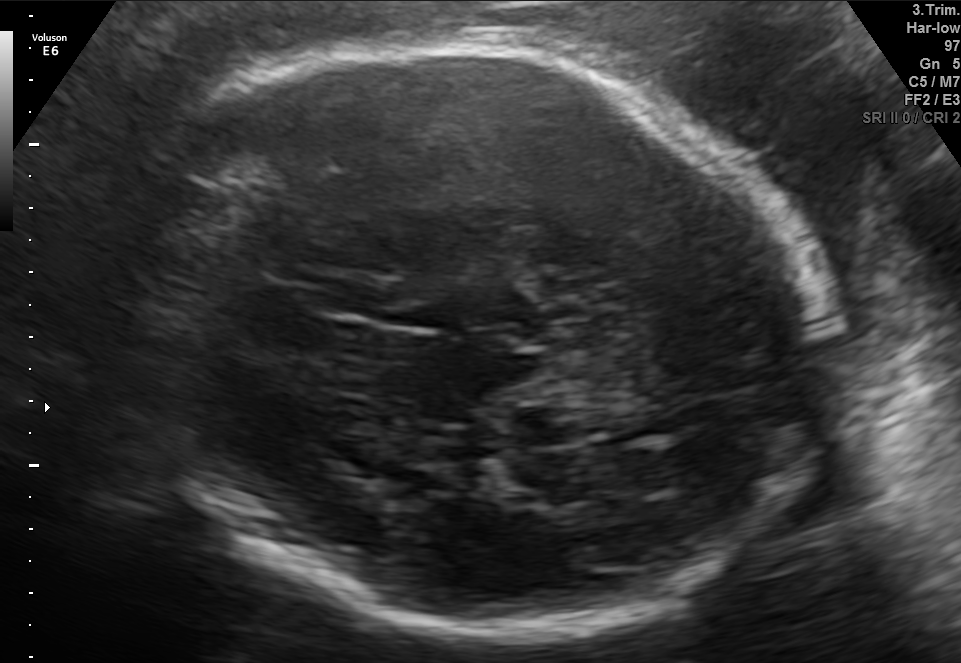
Fetal brain, trans-thalamic plane. Where is the fetal head?

Head bounding box: [121,40,832,635]